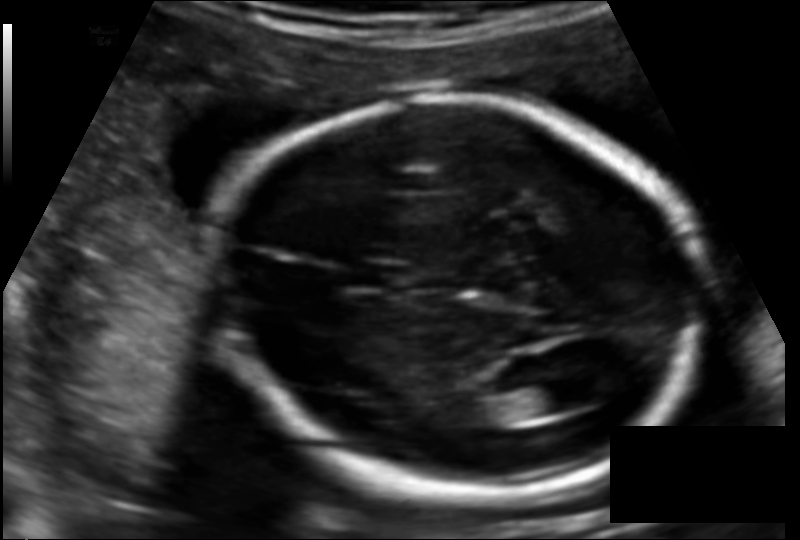
Fetal head ultrasound. Image width: 99.4 mm. Locate the fetal head.

Head: [214,97,705,495]